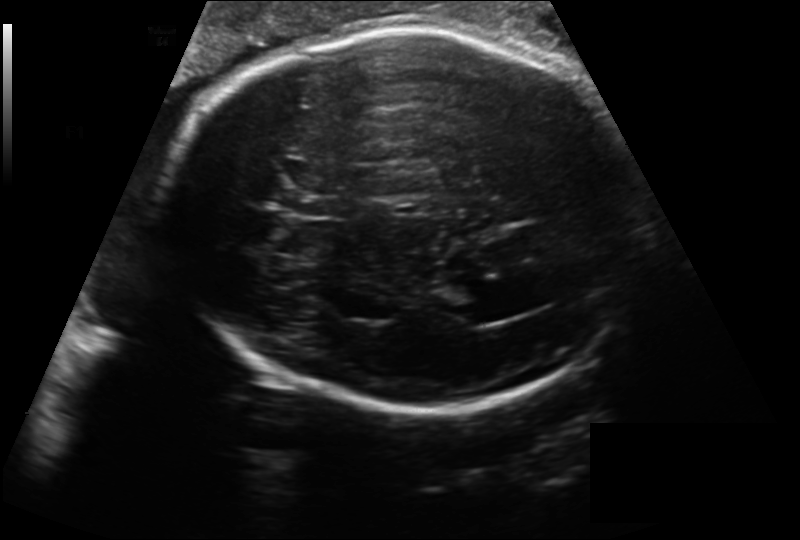
In this fetal head ultrasound, give the bounding box of the fetal head. Image width: 174.3 mm.

[163,30,646,410]